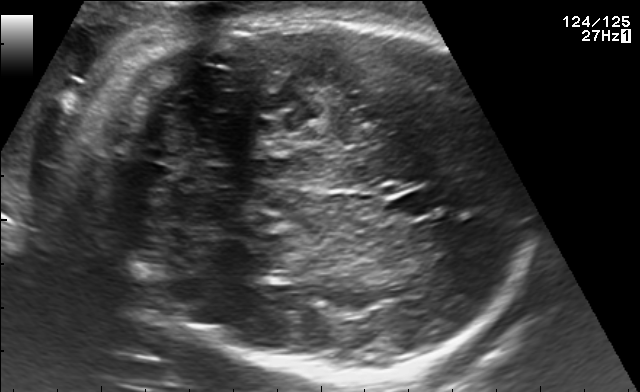
Fetal brain, trans-cerebellum plane. Give [x1,y1,x2,y2] bounding boxes for each visible structure among: fetal head, CSP, LV.

Head: [113,16,519,387]
CSP: [382,184,441,230]